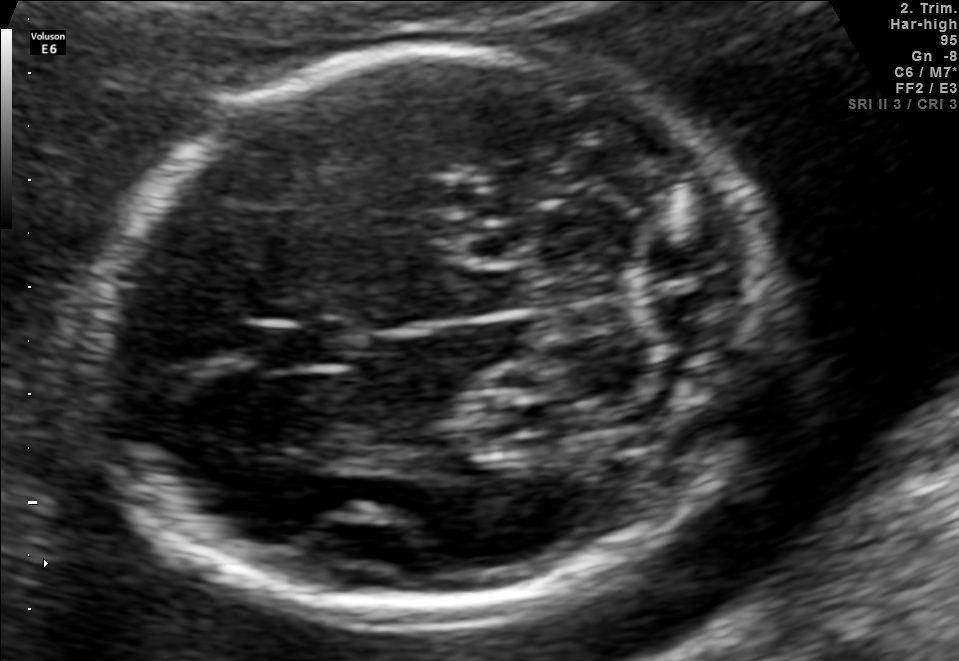
Fetal brain, trans-cerebellum plane. Locate the fetal head and, if visible, the cavum septum pellucidum (CSP) and lateral ventricle (LV). Give bounding boxes as [x1,y1,x2,y2].

Head: [94,45,765,618]
CSP: [253,320,354,370]